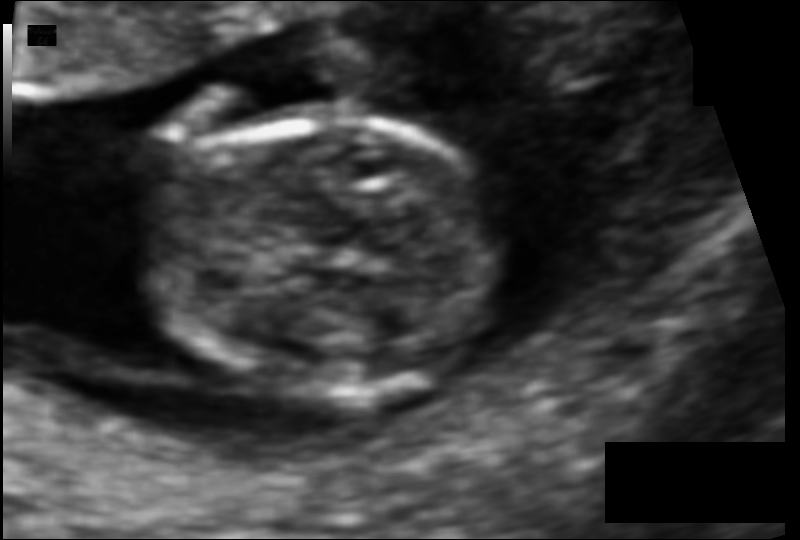
From this fetal ultrasound, estimate the head circumference (image width 58.2 mm).

Head circumference: 73.8 mm.